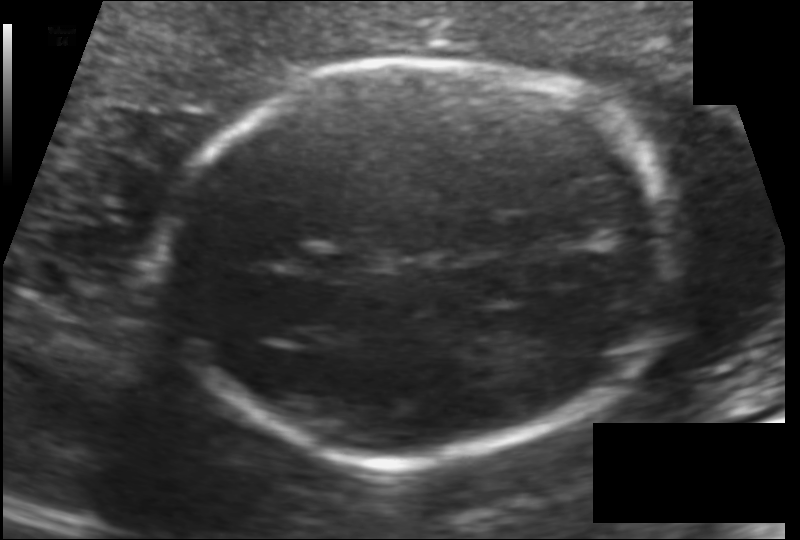
Fetal head ultrasound. Image width: 95.9 mm. Locate the fetal head and, if visible, the cavum septum pellucidum (CSP) and lateral ventricle (LV). Give bounding boxes as [x1,y1,x2,y2].

Head: [170,61,672,461]